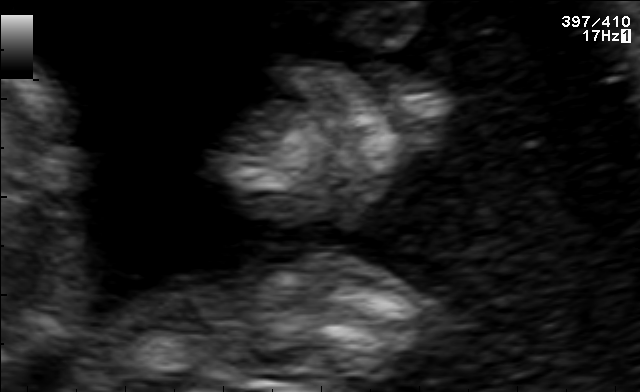
Classify this ultrasound image as one of these — fetal abdomen, fetal brain, fetal femur, fetal thorax, maternal cervix, or other. If it's fetal brain and one of the three standard brain planes (trans-thalamic, trans-cerebellum, trans-ventricular), name which.

Other